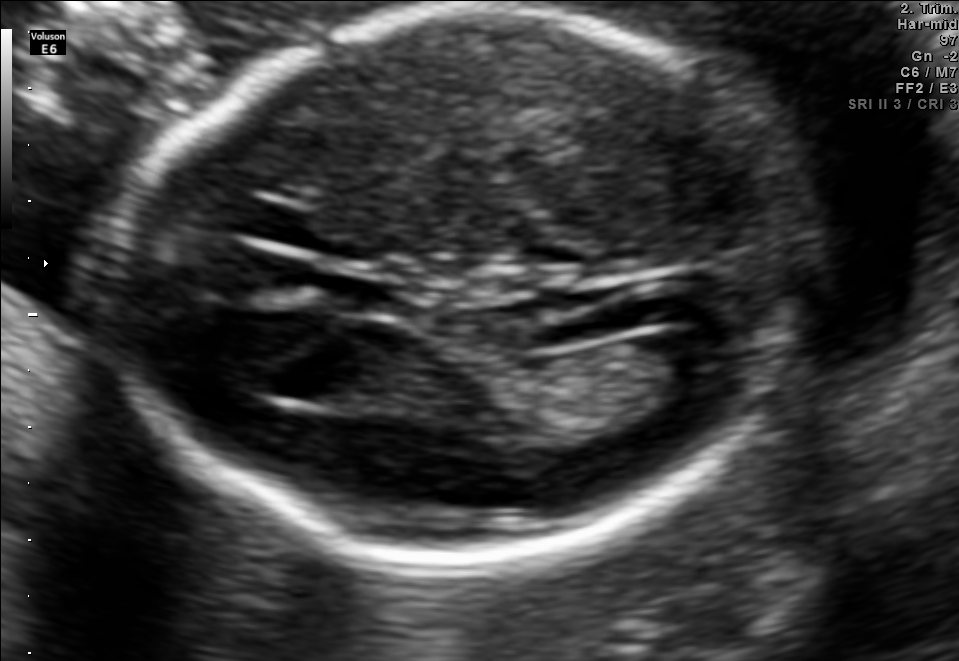
Fetal brain, trans-ventricular plane. Locate the fetal head.

Head: [101,4,828,565]